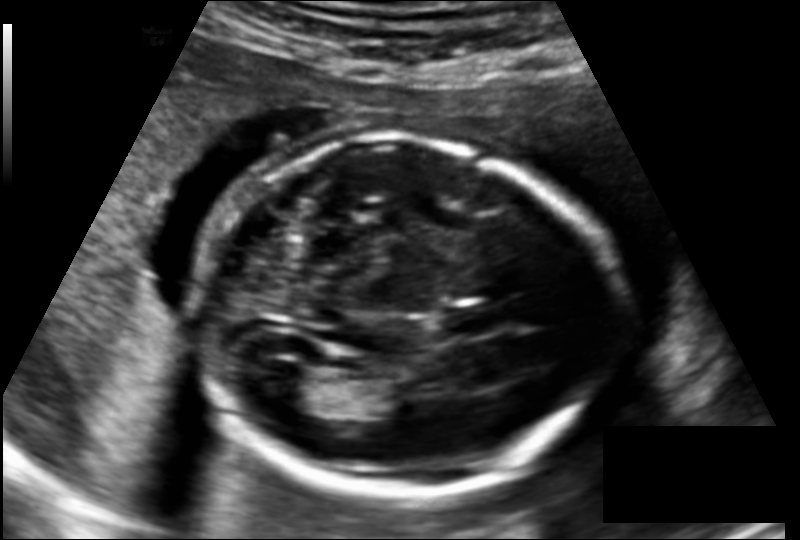
Fetal head ultrasound. Image width: 115.9 mm. Give [x1,y1,x2,y2] bounding boxes for each visible structure among: fetal head, CSP, LV.

Head: [196,141,621,498]
CSP: [439,302,504,341]
Lateral ventricle: [257,359,321,410]